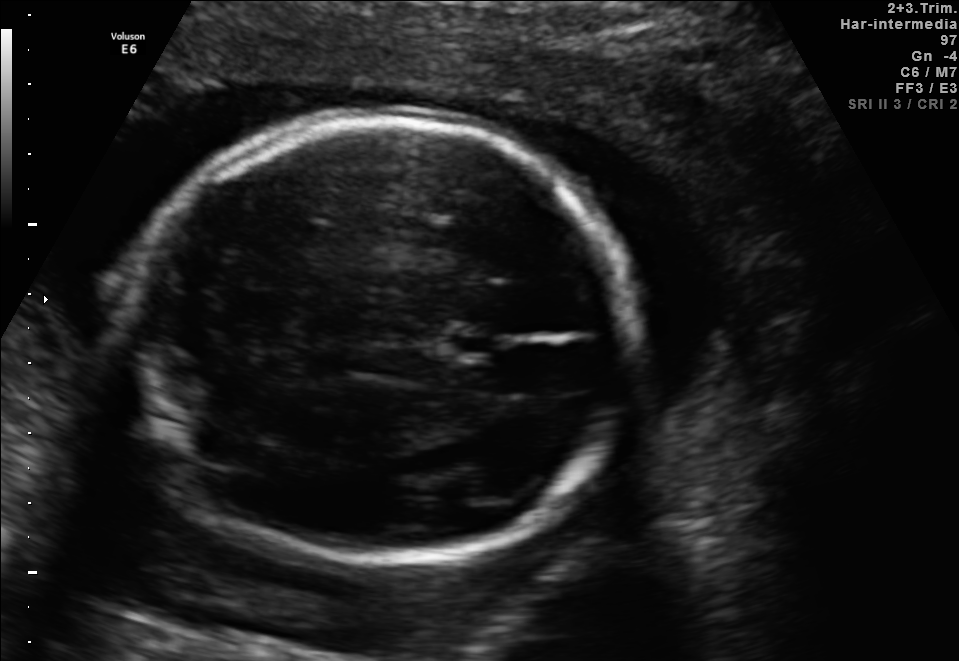
Fetal brain, trans-thalamic plane. Locate the fetal head and, if visible, the cavum septum pellucidum (CSP) and lateral ventricle (LV). Give bounding boxes as [x1,y1,x2,y2].

Head: [128,115,633,558]
CSP: [452,335,497,354]